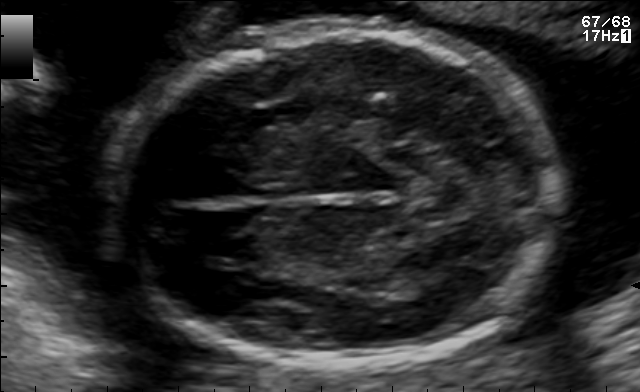
Fetal brain, trans-thalamic plane. Where is the fetal head?

Head bounding box: [107,32,556,362]